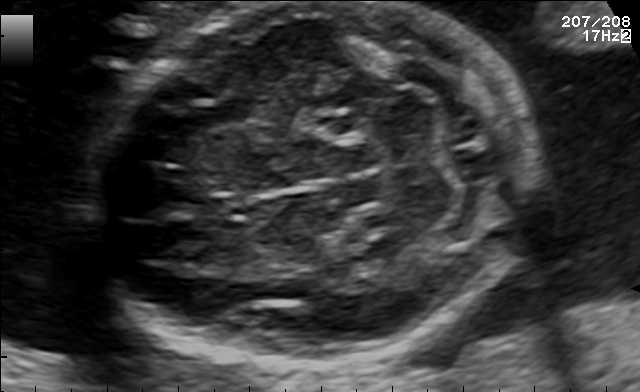
Fetal brain, trans-cerebellum plane. Locate the fetal head and, if visible, the cavum septum pellucidum (CSP) and lateral ventricle (LV). Give bounding boxes as [x1,y1,x2,y2].

Head: [88,4,537,362]